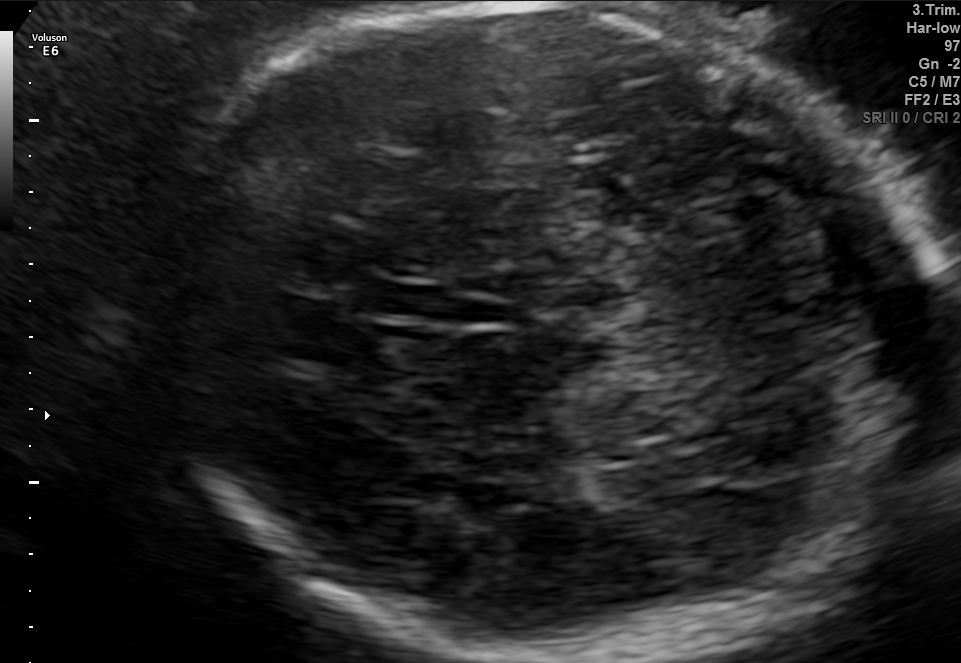
Fetal brain, trans-thalamic plane. Give [x1,y1,x2,y2] bounding boxes for each visible structure among: fetal head, CSP, LV.

Head: [147,5,940,656]
CSP: [357,279,450,320]